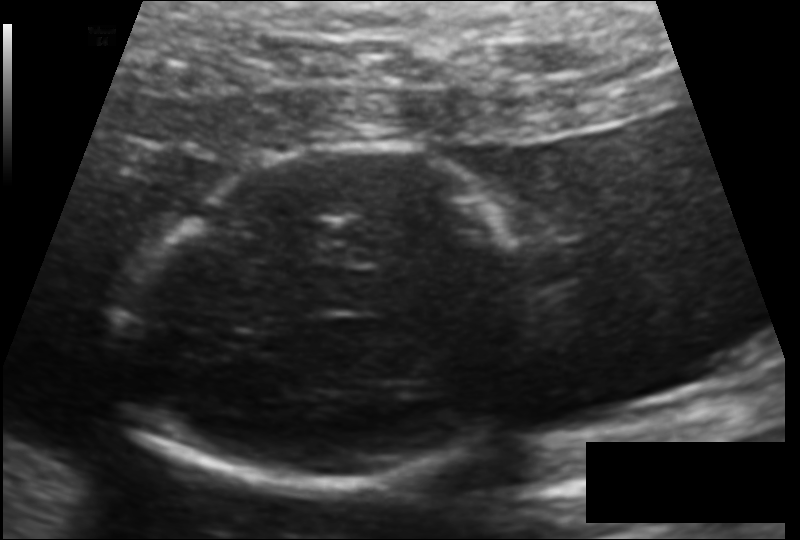
In this fetal head ultrasound, give bounding boxes for the head outline, cavum septum pellucidum (CSP), and lateral ventricle (LV), where visible. Image width: 99.4 mm.

Head: [126,148,527,490]